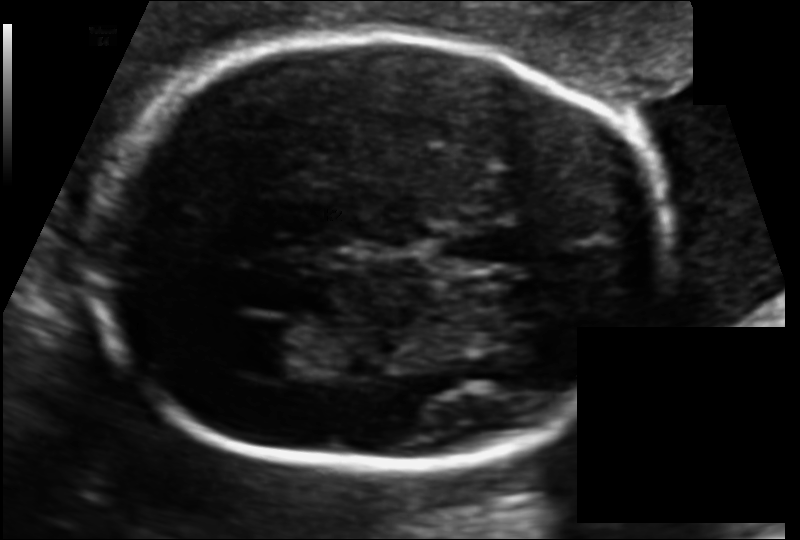
In this fetal head ultrasound, give the bounding box of the cavum septum pellucidum. Image width: 89.0 mm.

[440,216,530,272]